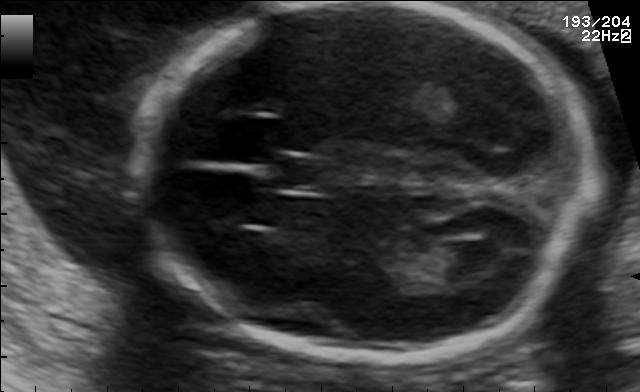
Fetal brain, trans-ventricular plane. Give [x1,y1,x2,y2] bounding boxes for each visible structure among: fetal head, CSP, LV.

Head: [125,3,604,363]
CSP: [273,154,335,195]
Lateral ventricle: [447,238,512,283]